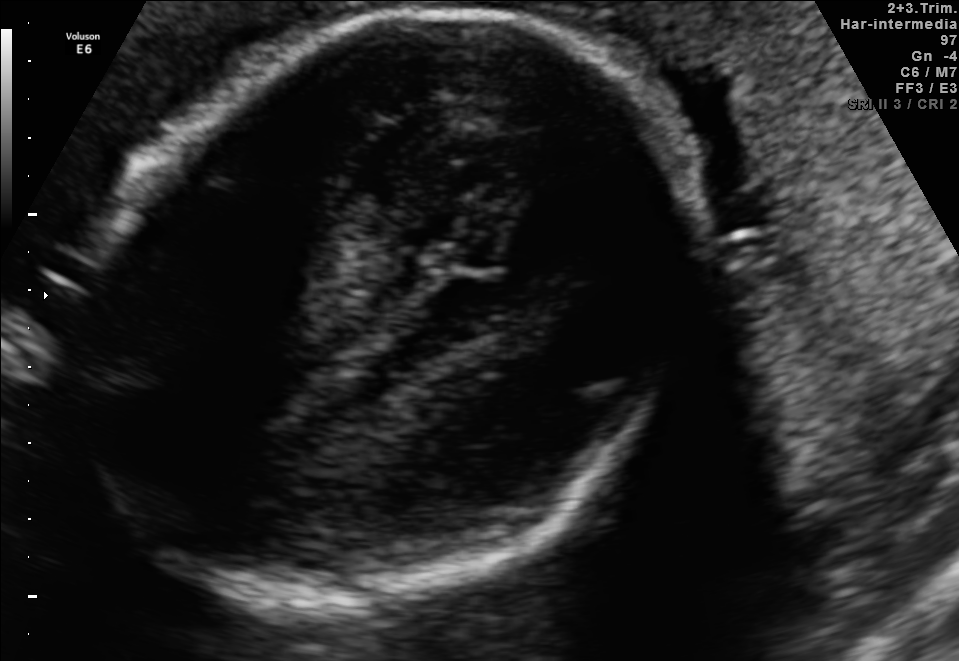
In this fetal brain, trans-thalamic plane, give bounding boxes for the head outline, cavum septum pellucidum (CSP), and lateral ventricle (LV), where visible.

Head: [80,9,683,612]